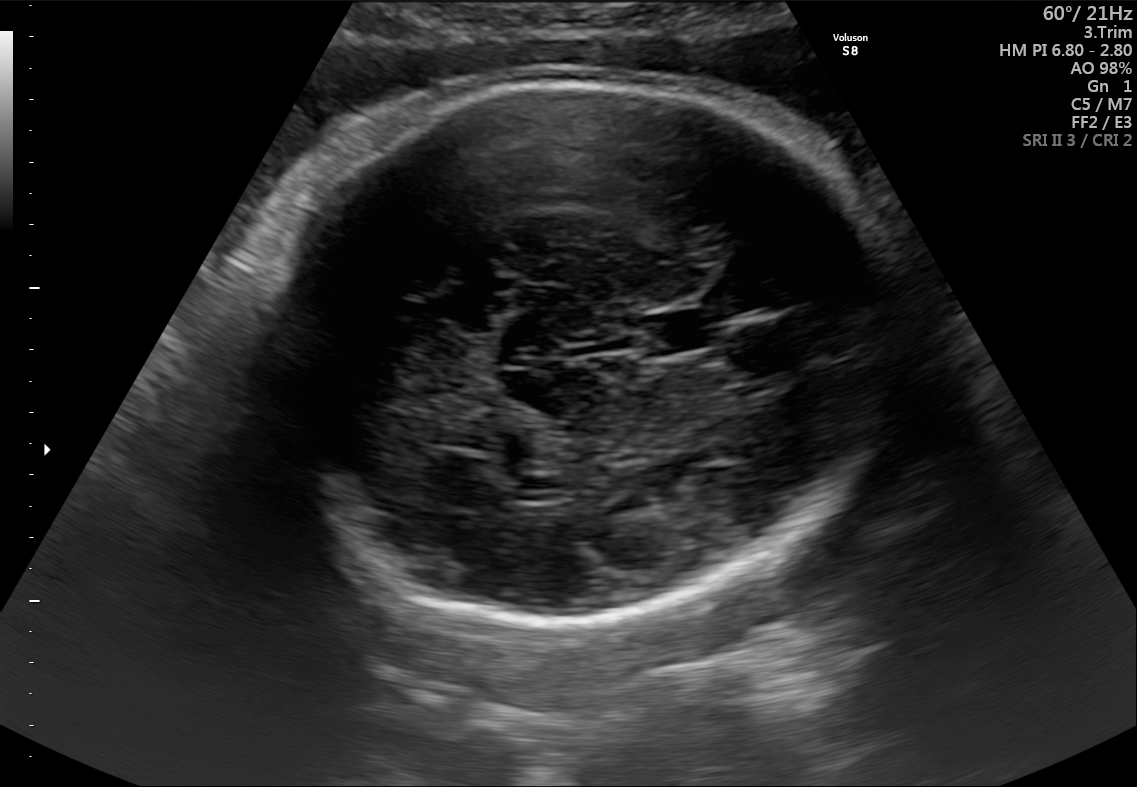
Fetal brain, trans-thalamic plane. Where is the cavum septum pellucidum?

CSP bounding box: [641,302,731,359]